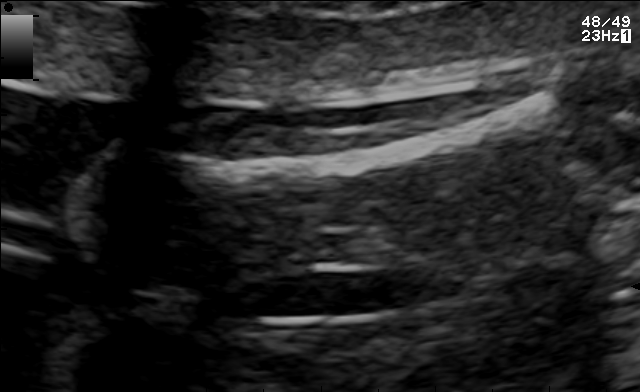
Which standard ultrasound plane is shown: fetal abdomen, fetal brain, fetal femur, fetal thorax, maternal cervix, or other? If it's fetal brain and one of the three standard brain planes (trans-thalamic, trans-cerebellum, trans-ventricular), name which.

Fetal femur